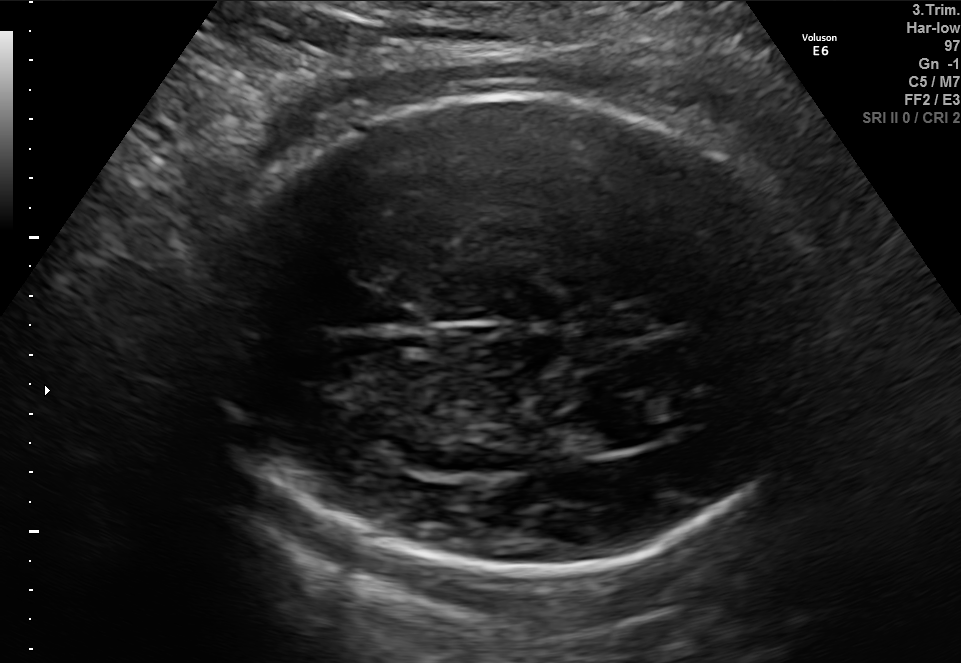
In this fetal brain, trans-thalamic plane, give the bounding box of the lateral ventricle.

[551,404,637,462]